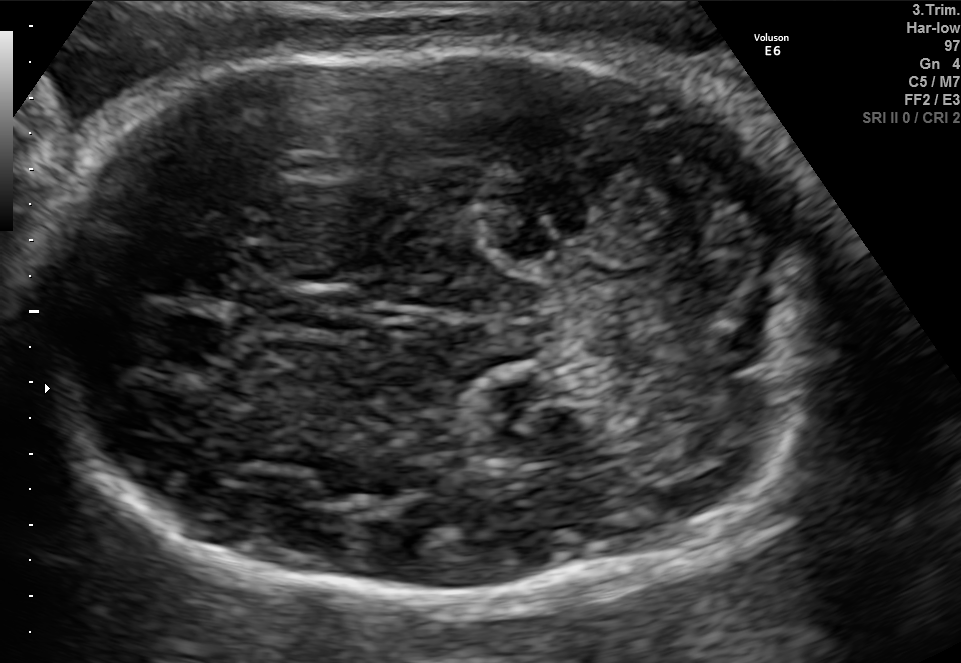
Fetal brain, trans-cerebellum plane. Locate the fetal head and, if visible, the cavum septum pellucidum (CSP) and lateral ventricle (LV). Give bounding boxes as [x1,y1,x2,y2].

Head: [31,44,812,597]